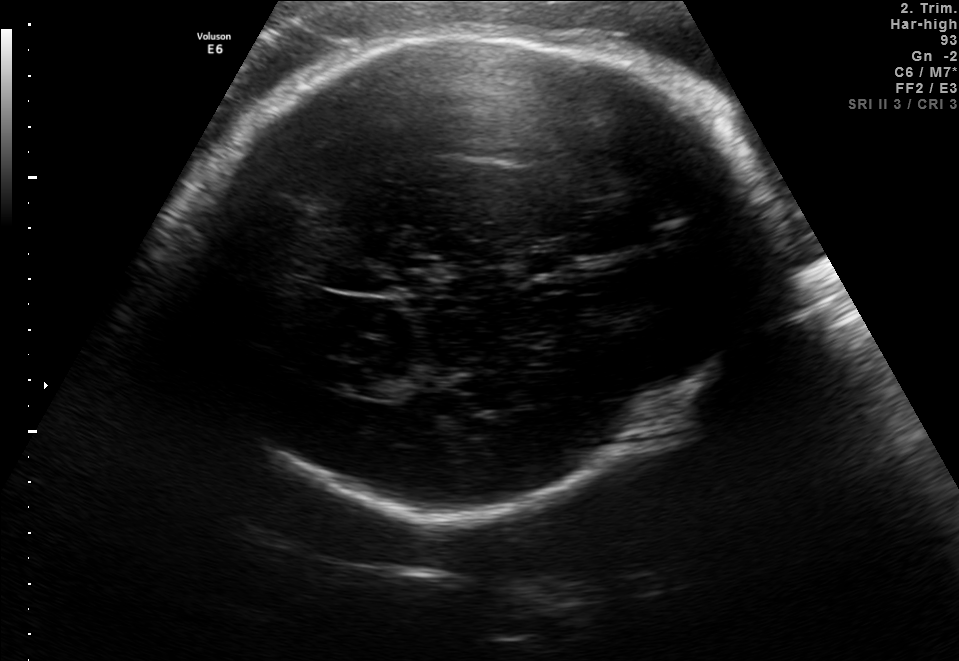
Fetal brain, trans-thalamic plane. Locate the lateral ventricle.

Lateral ventricle: [341,363,410,403]